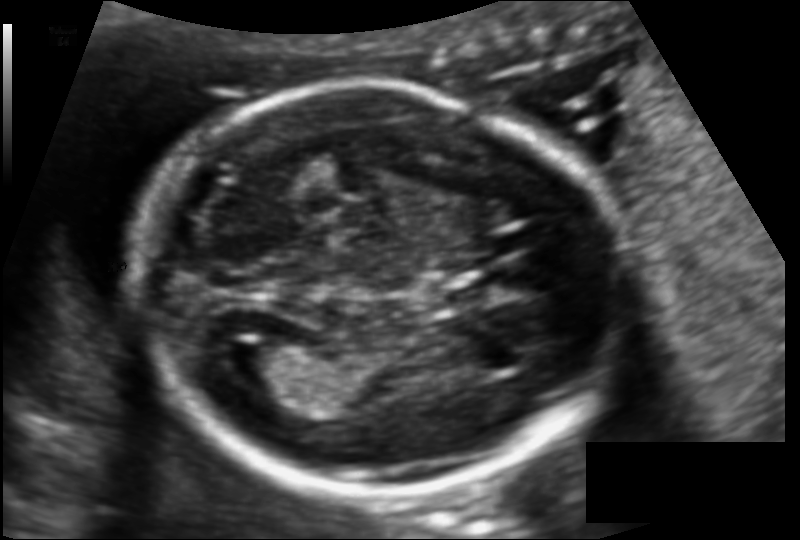
From this fetal ultrasound, estimate the head circumference (image width 89.5 mm).

Head circumference: 162.3 mm.